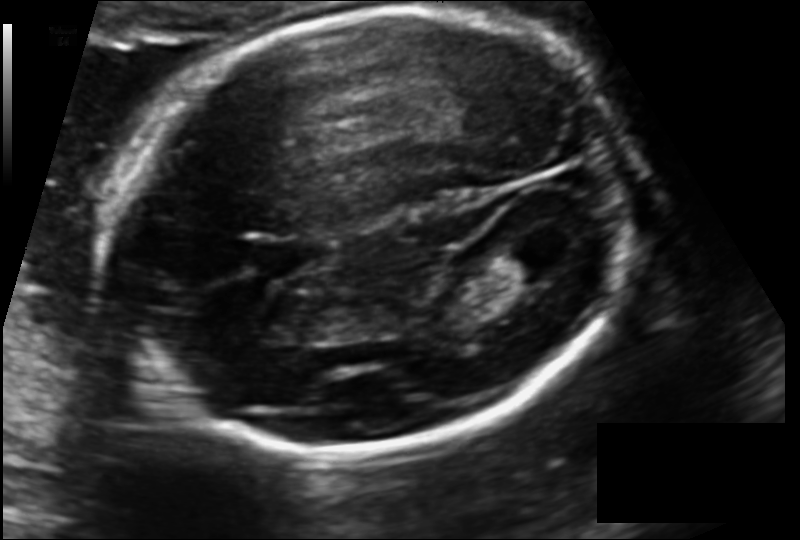
In this fetal head ultrasound, give the bounding box of the lateral ventricle. Image width: 105.5 mm.

[497,221,579,292]